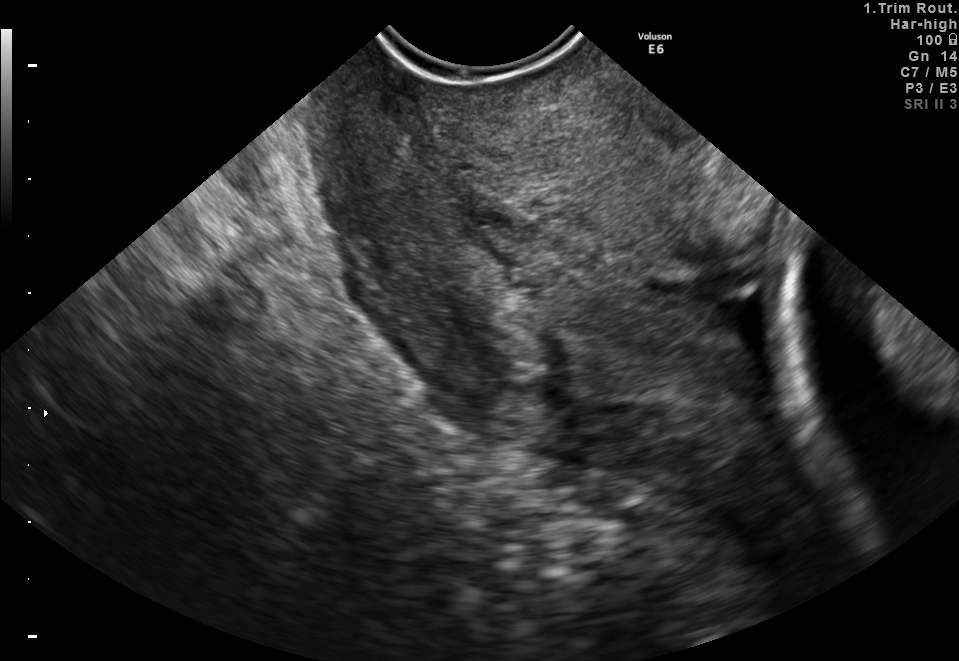
Classify this ultrasound image as one of these — fetal abdomen, fetal brain, fetal femur, fetal thorax, maternal cervix, or other. If it's fetal brain and one of the three standard brain planes (trans-thalamic, trans-cerebellum, trans-ventricular), name which.

Maternal cervix